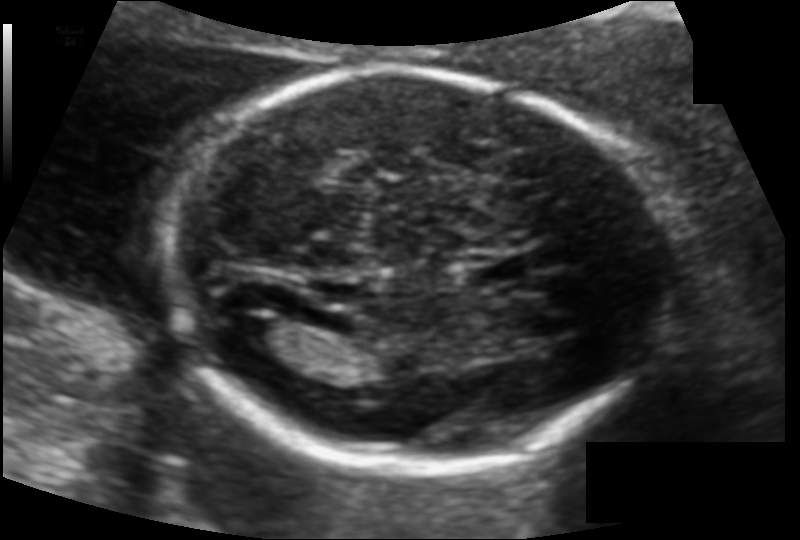
Fetal head ultrasound. Image width: 91.9 mm. Locate the cavum septum pellucidum.

CSP: [465,249,534,295]